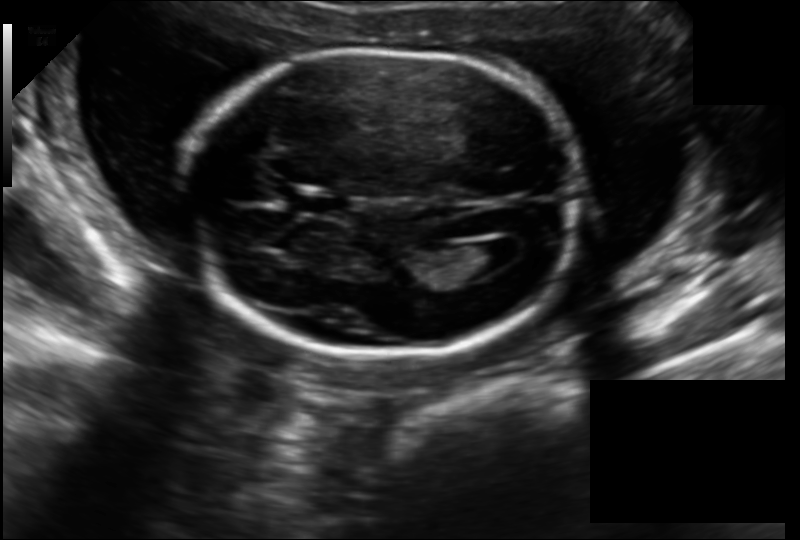
Estimate the fetal head circumference from this 2D ultrasound. Image width: 125.8 mm.

Head circumference: 180.4 mm.